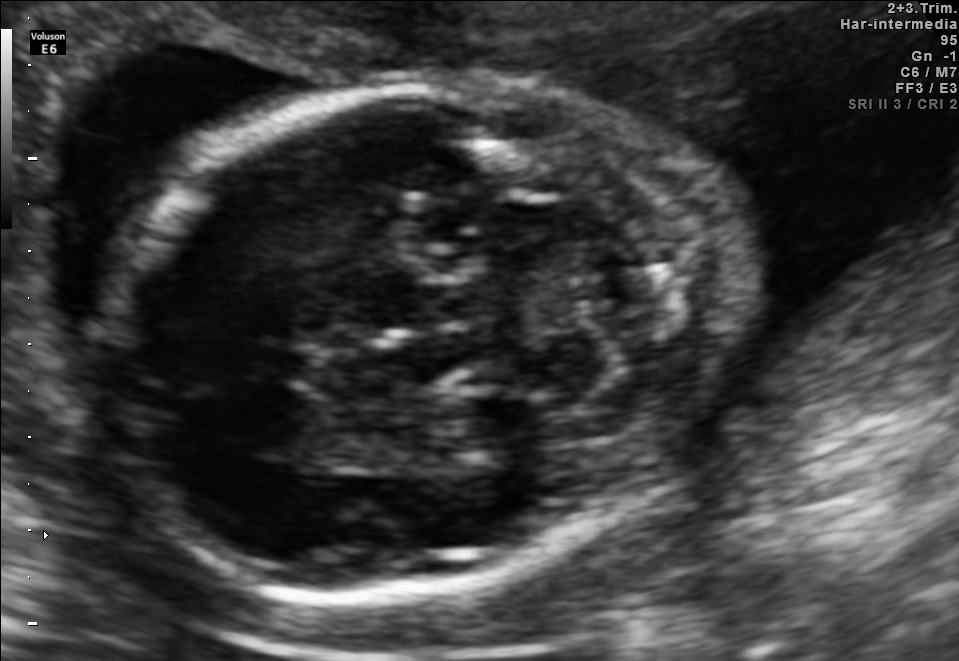
Identify the standard plane in this ultrasound image: fetal abdomen, fetal brain, fetal femur, fetal thorax, maternal cervix, or other. If it's fetal brain and one of the three standard brain planes (trans-thalamic, trans-cerebellum, trans-ventricular), name which.

Fetal brain (trans-cerebellum plane)